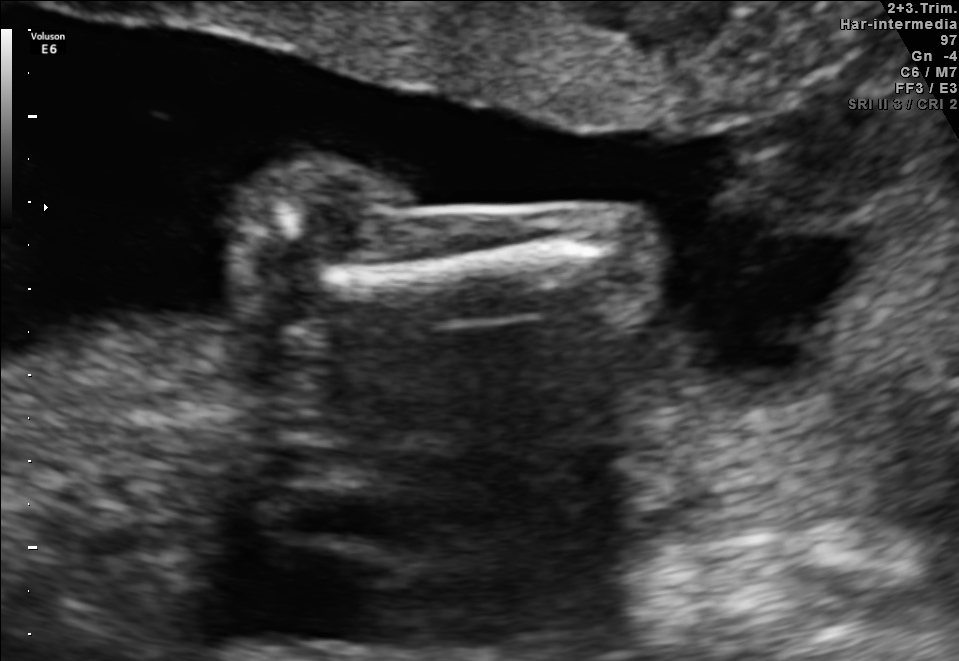
Which standard ultrasound plane is shown: fetal abdomen, fetal brain, fetal femur, fetal thorax, maternal cervix, or other? If it's fetal brain and one of the three standard brain planes (trans-thalamic, trans-cerebellum, trans-ventricular), name which.

Fetal femur